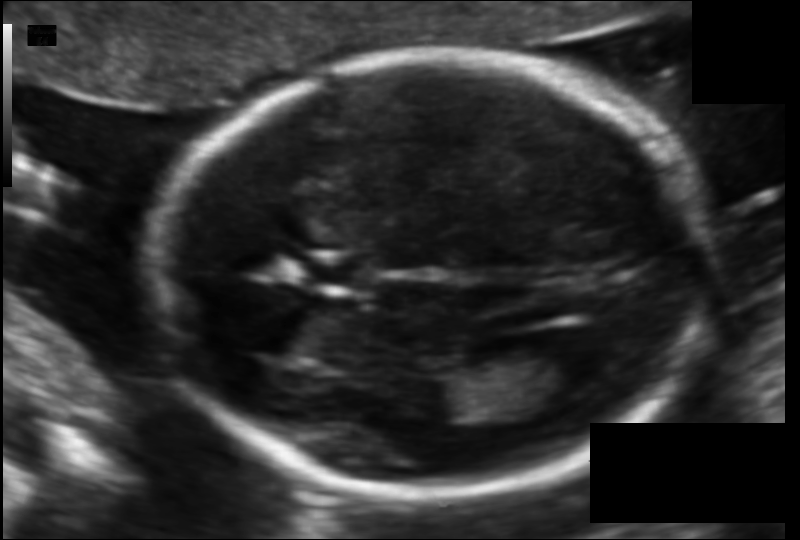
Fetal head ultrasound. Image width: 83.8 mm. Locate the fetal head.

Head: [158,53,706,500]